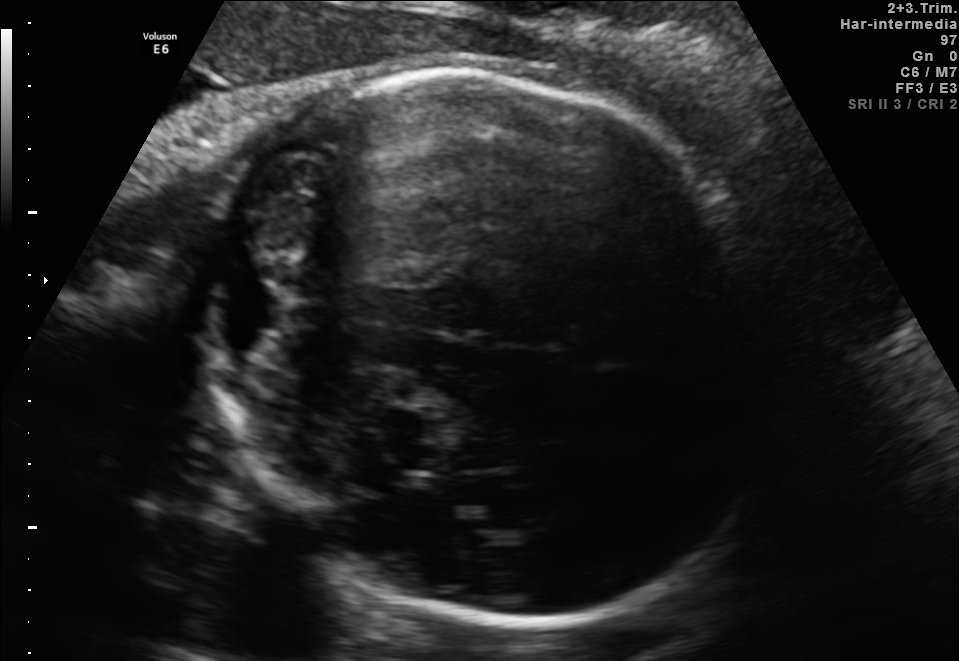
Fetal brain, trans-cerebellum plane. Locate the fetal head and, if visible, the cavum septum pellucidum (CSP) and lateral ventricle (LV). Give bounding boxes as [x1,y1,x2,y2].

Head: [209,73,772,626]